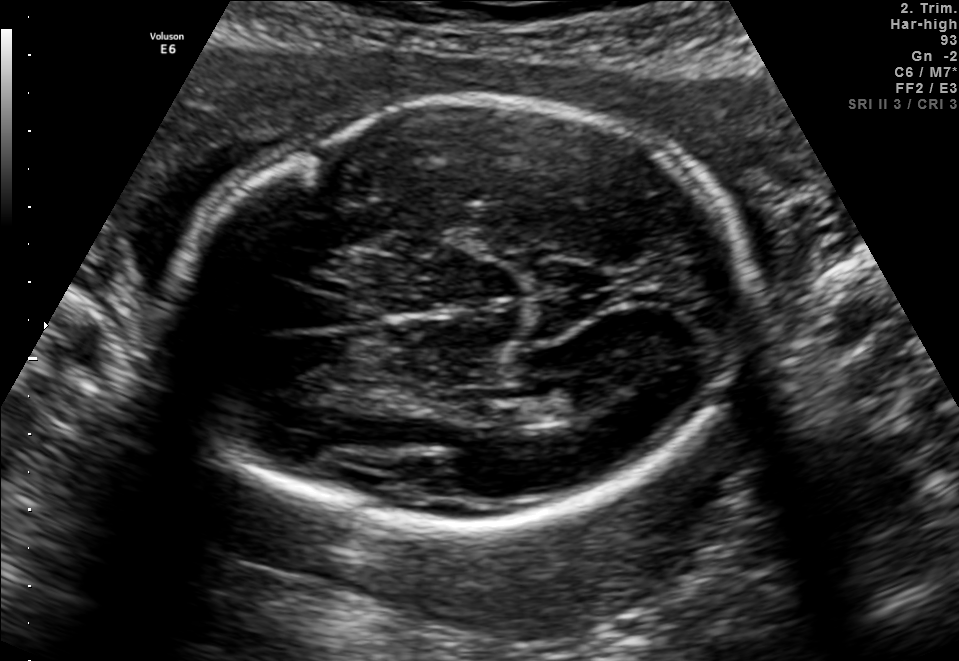
Fetal brain, trans-thalamic plane. Locate the fetal head and, if visible, the cavum septum pellucidum (CSP) and lateral ventricle (LV). Give bounding boxes as [x1,y1,x2,y2].

Head: [180,102,753,519]
Lateral ventricle: [511,368,604,430]